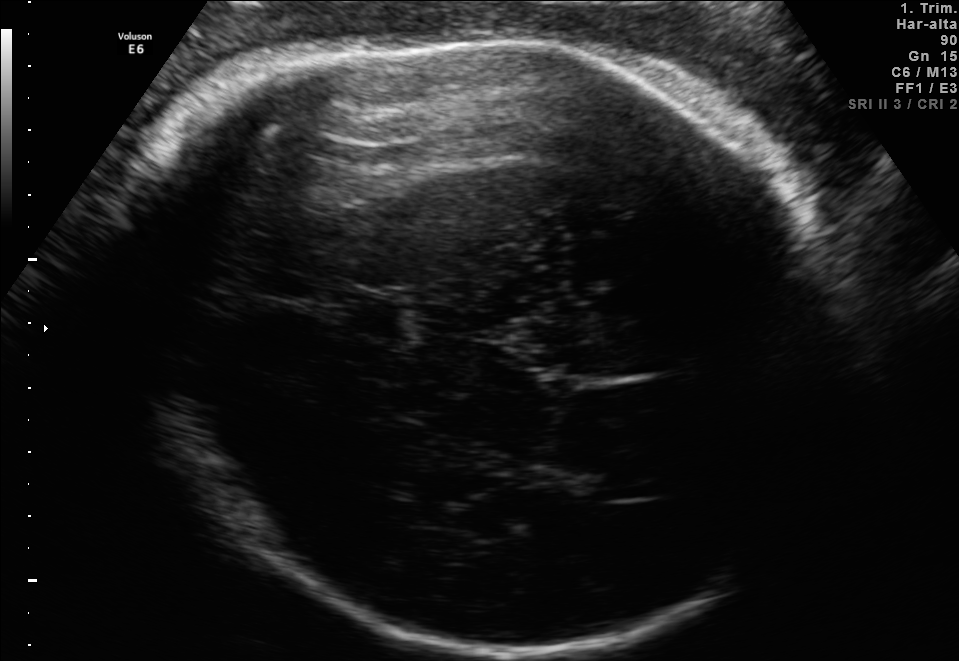
Fetal brain, trans-thalamic plane. Locate the fetal head and, if visible, the cavum septum pellucidum (CSP) and lateral ventricle (LV). Give bounding boxes as [x1,y1,x2,y2].

Head: [133,33,846,652]
CSP: [335,290,404,339]
Lateral ventricle: [563,460,663,503]